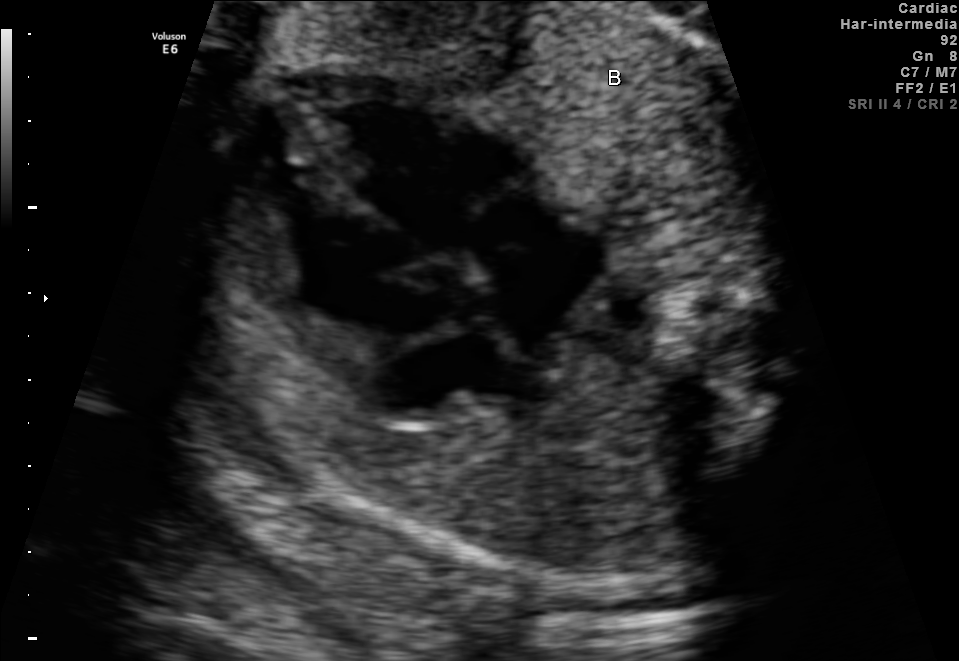
This is a 2D ultrasound frame. Does it show fetal abdomen, fetal brain, fetal femur, fetal thorax, maternal cervix, or other? If it's fetal brain and one of the three standard brain planes (trans-thalamic, trans-cerebellum, trans-ventricular), name which.

Fetal thorax